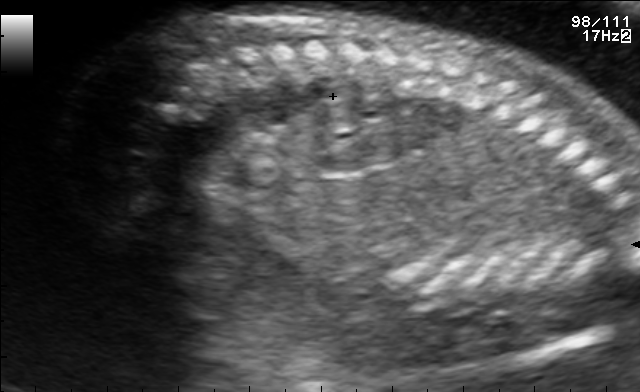
Which standard ultrasound plane is shown: fetal abdomen, fetal brain, fetal femur, fetal thorax, maternal cervix, or other? If it's fetal brain and one of the three standard brain planes (trans-thalamic, trans-cerebellum, trans-ventricular), name which.

Other